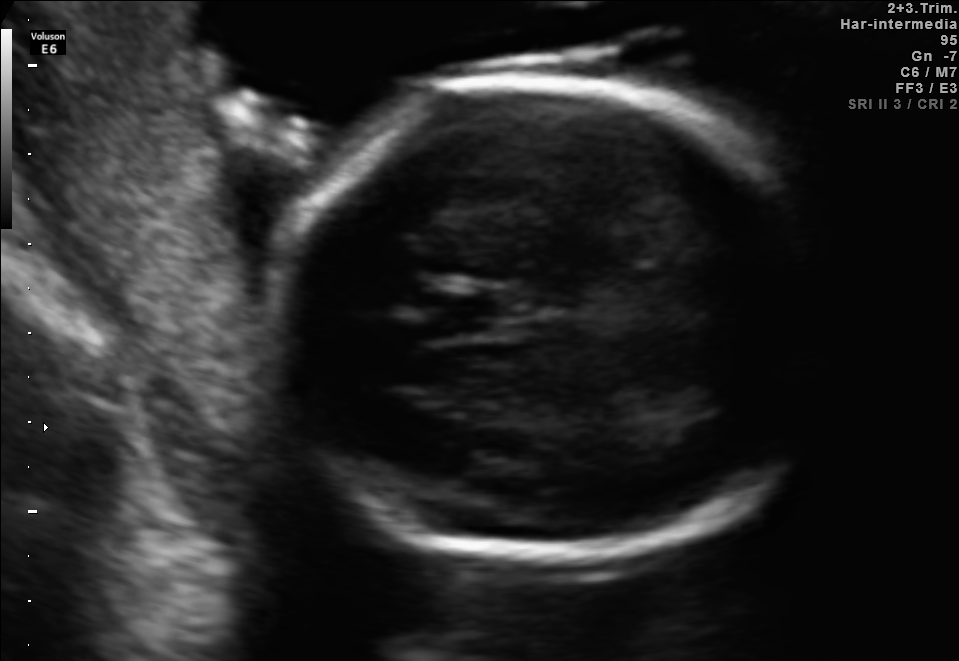
Fetal brain, trans-thalamic plane. Where is the fetal head?

Head bounding box: [275,73,822,556]